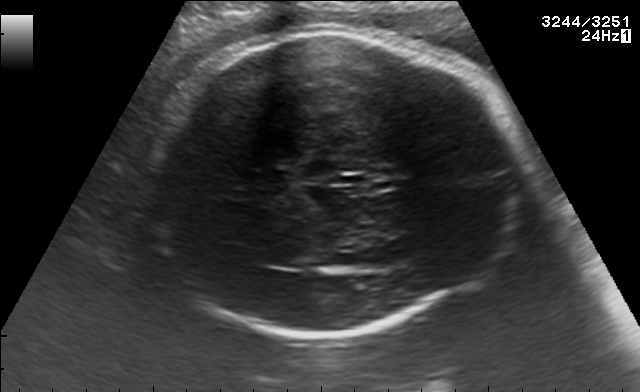
This is a 2D ultrasound frame. Does it show fetal abdomen, fetal brain, fetal femur, fetal thorax, maternal cervix, or other? If it's fetal brain and one of the three standard brain planes (trans-thalamic, trans-cerebellum, trans-ventricular), name which.

Fetal brain (trans-thalamic plane)